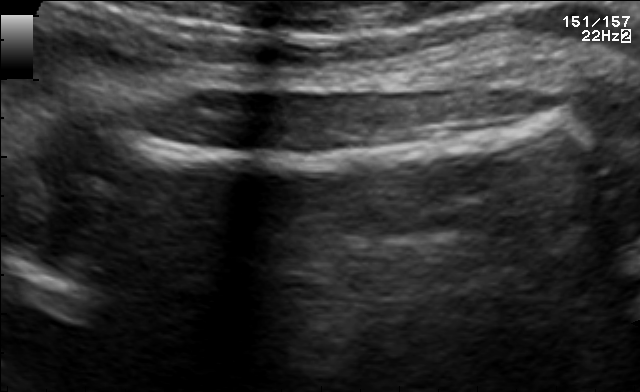
Which standard ultrasound plane is shown: fetal abdomen, fetal brain, fetal femur, fetal thorax, maternal cervix, or other? If it's fetal brain and one of the three standard brain planes (trans-thalamic, trans-cerebellum, trans-ventricular), name which.

Fetal femur